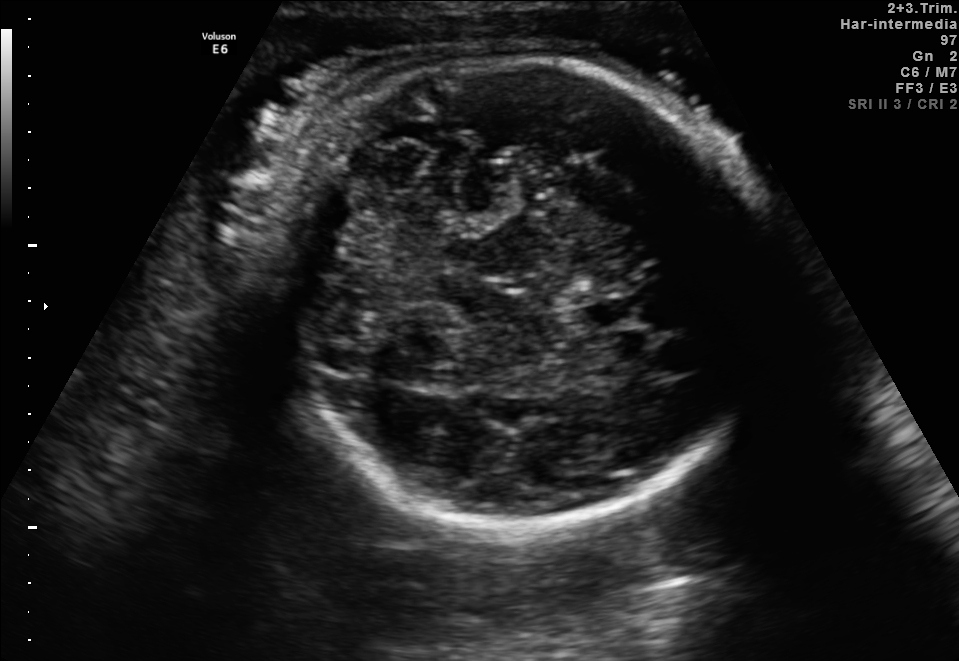
In this fetal brain, trans-cerebellum plane, give the bounding box of the cavum septum pellucidum.

[576,291,640,331]